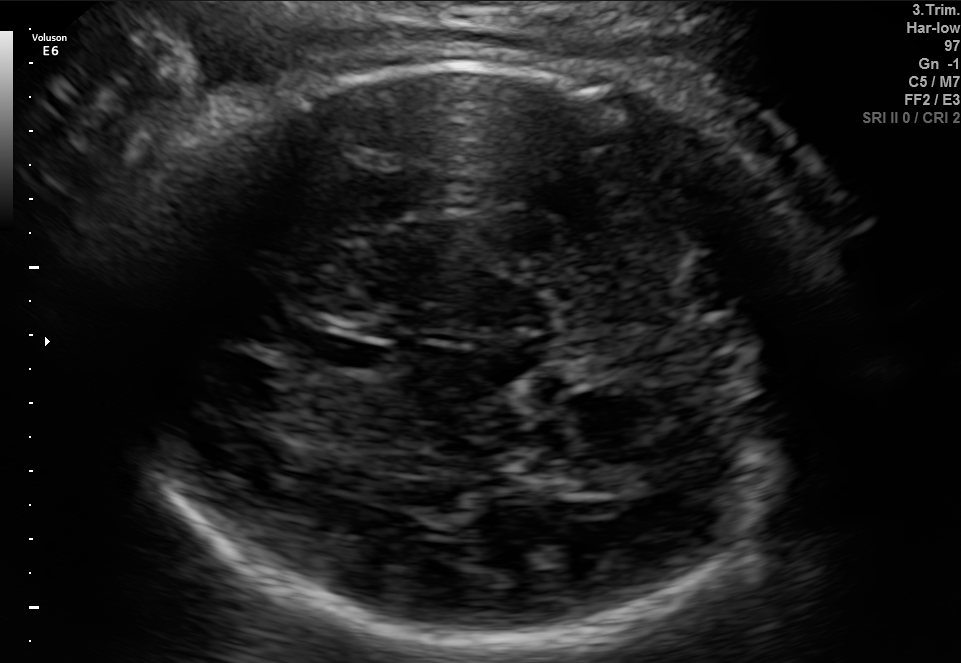
Fetal brain, trans-thalamic plane. Give [x1,y1,x2,y2] bounding boxes for each visible structure among: fetal head, CSP, LV.

Head: [107,60,824,655]
CSP: [306,332,392,375]